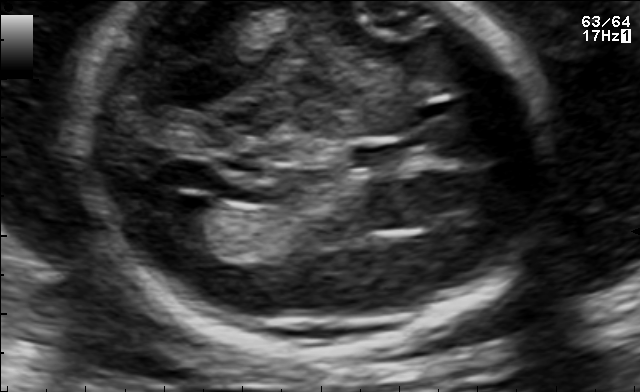
In this fetal brain, trans-ventricular plane, give the bounding box of the lateral ventricle.

[142,187,214,242]